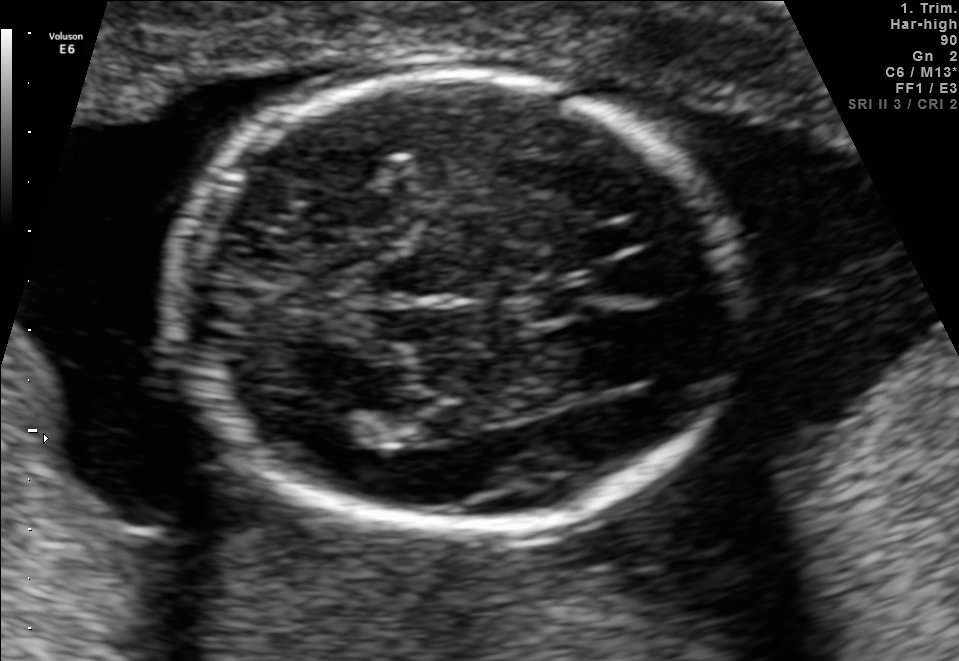
Fetal brain, trans-thalamic plane. Where is the cavum septum pellucidum?

CSP bounding box: [525,275,593,324]